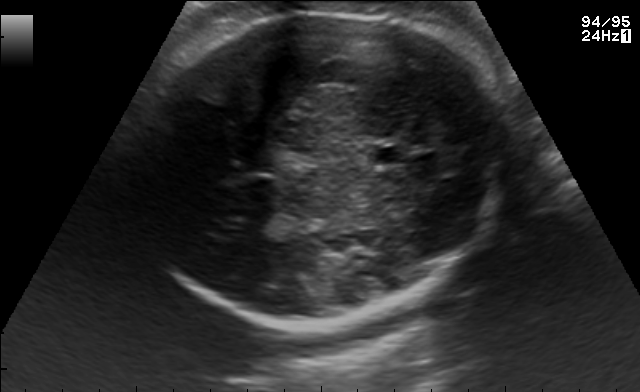
Fetal brain, trans-thalamic plane. Locate the fetal head and, if visible, the cavum septum pellucidum (CSP) and lateral ventricle (LV). Give bounding boxes as [x1,y1,x2,y2].

Head: [133,11,507,323]
CSP: [369,145,404,166]